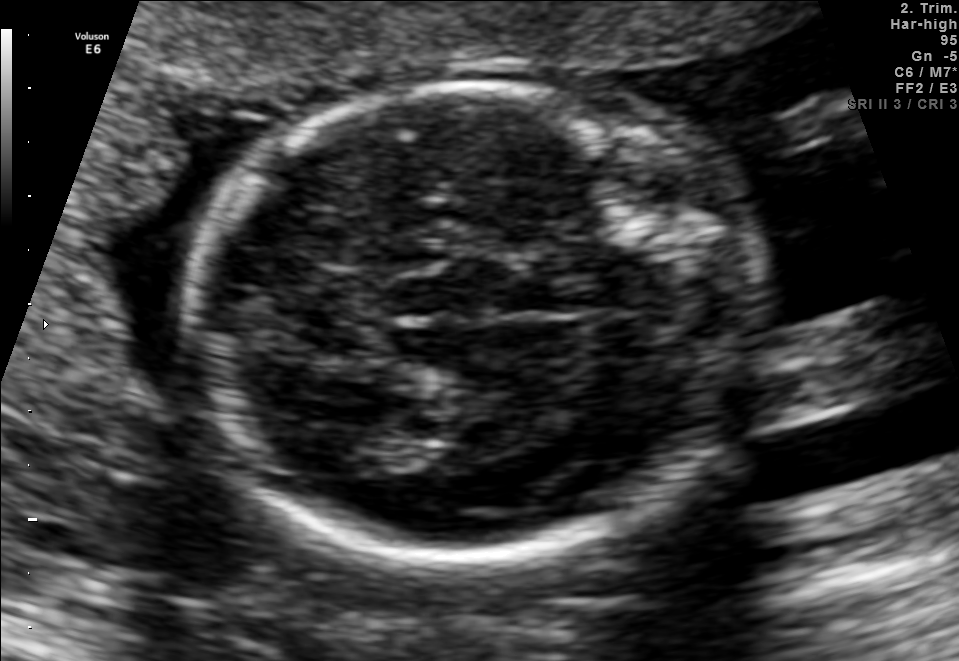
Fetal brain, trans-thalamic plane. Locate the fetal head and, if visible, the cavum septum pellucidum (CSP) and lateral ventricle (LV). Give bounding boxes as [x1,y1,x2,y2].

Head: [181,87,752,560]
Lateral ventricle: [338,425,429,474]